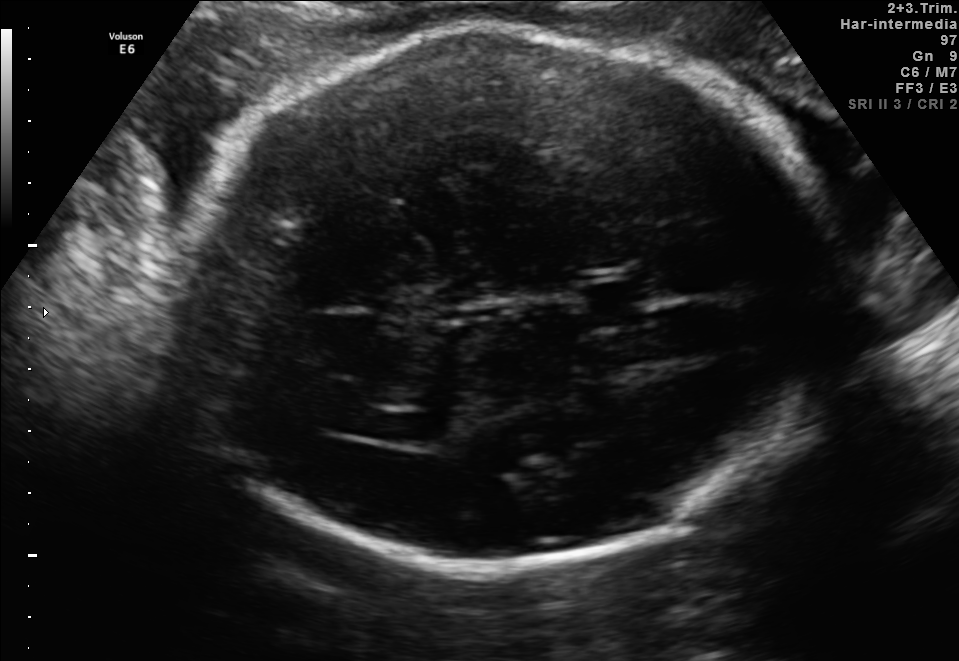
This is a 2D ultrasound frame. Does it show fetal abdomen, fetal brain, fetal femur, fetal thorax, maternal cervix, or other? If it's fetal brain and one of the three standard brain planes (trans-thalamic, trans-cerebellum, trans-ventricular), name which.

Fetal brain (trans-ventricular plane)